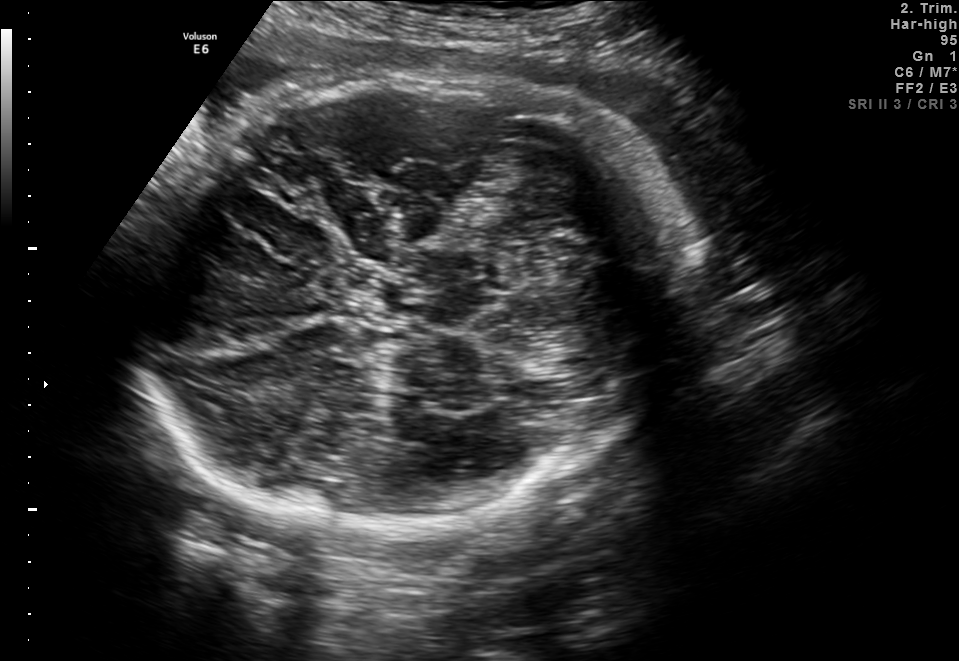
Fetal brain, trans-thalamic plane. Locate the fetal head and, if visible, the cavum septum pellucidum (CSP) and lateral ventricle (LV). Give bounding boxes as [x1,y1,x2,y2].

Head: [127,73,690,534]